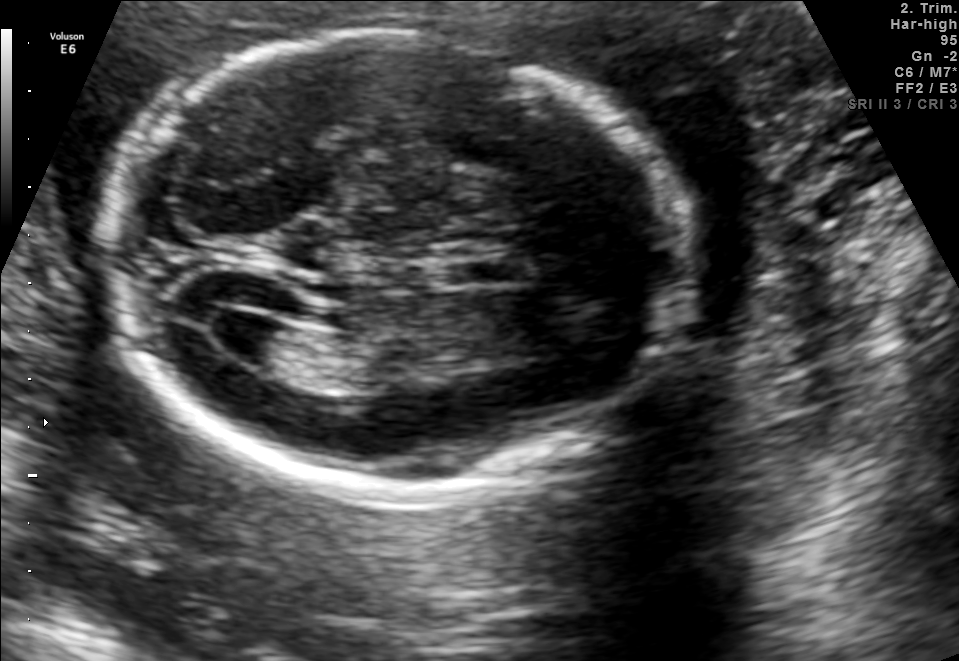
Fetal brain, trans-ventricular plane. Where is the cavum septum pellucidum?

CSP bounding box: [439,256,537,284]